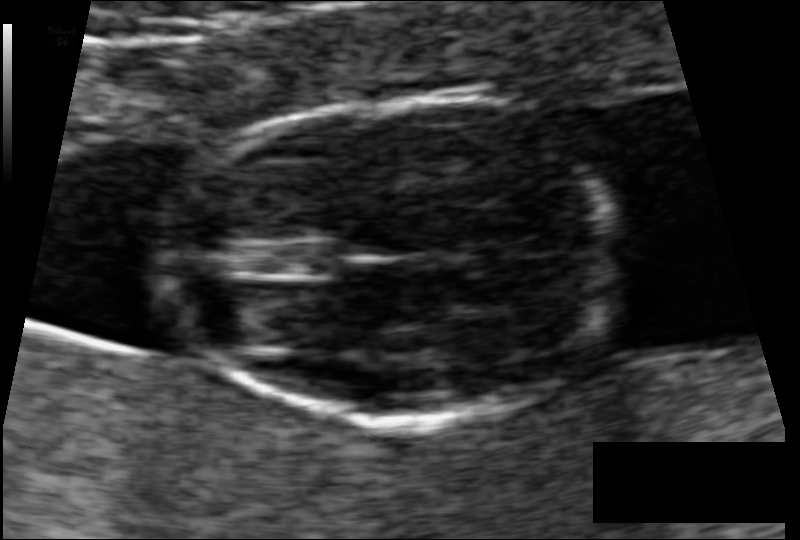
Fetal head ultrasound. Image width: 49.5 mm. Where is the fetal head?

Head bounding box: [171,99,616,422]